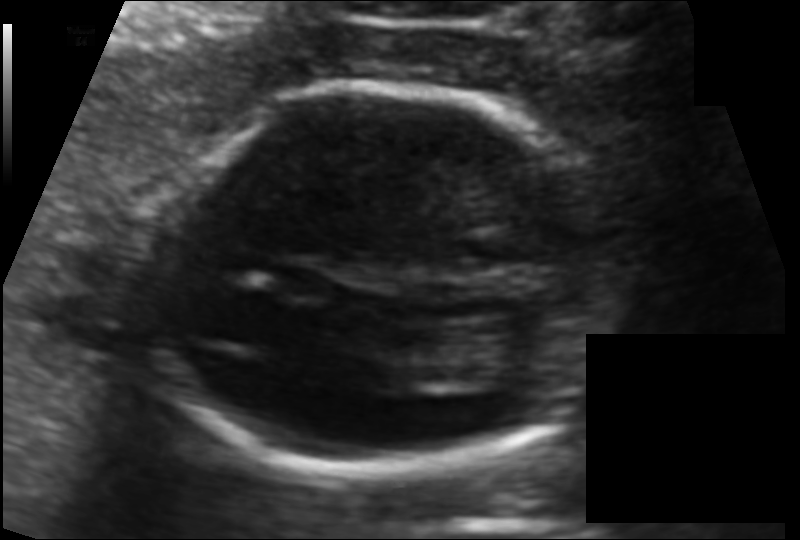
Fetal head ultrasound. Image width: 80.1 mm. Locate the fetal head.

Head: [143,86,612,474]